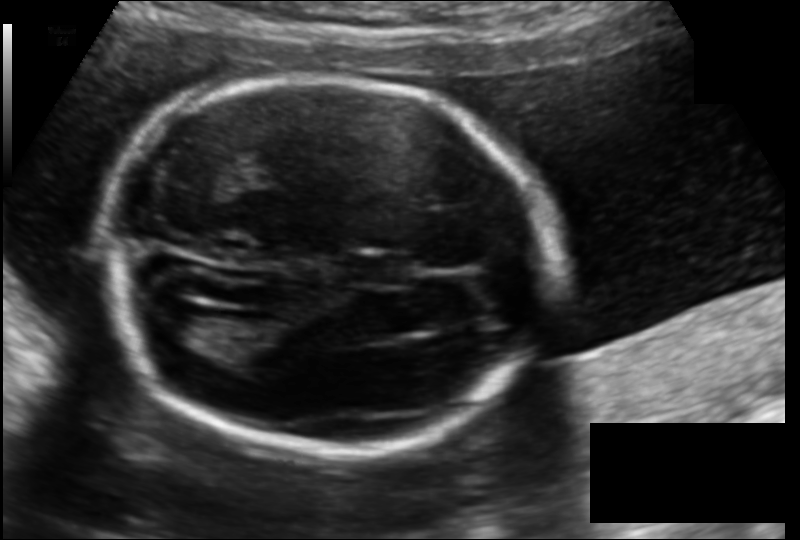
Fetal head ultrasound. Image width: 107.8 mm. Locate the fetal head.

Head: [99,76,549,449]